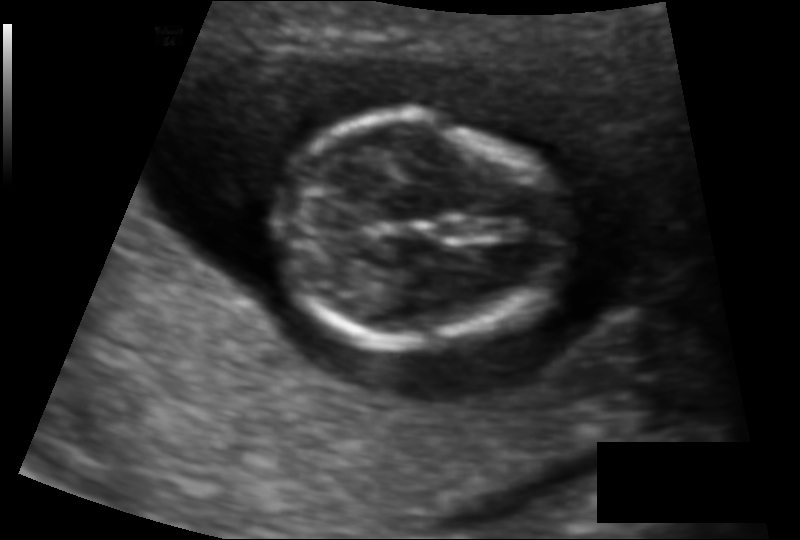
Fetal head ultrasound. Image width: 76.6 mm. Where is the fetal head?

Head bounding box: [275,119,563,344]